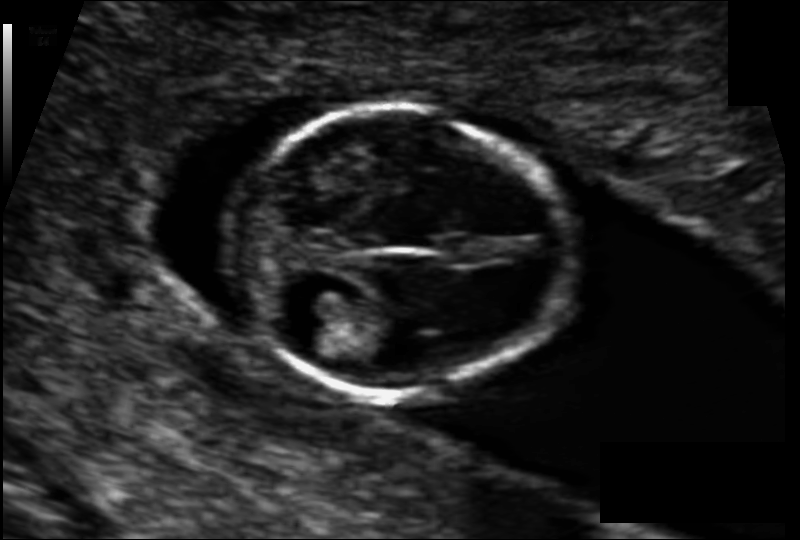
Fetal head ultrasound. Image width: 63.0 mm. Locate the fetal head.

Head: [229,109,566,399]